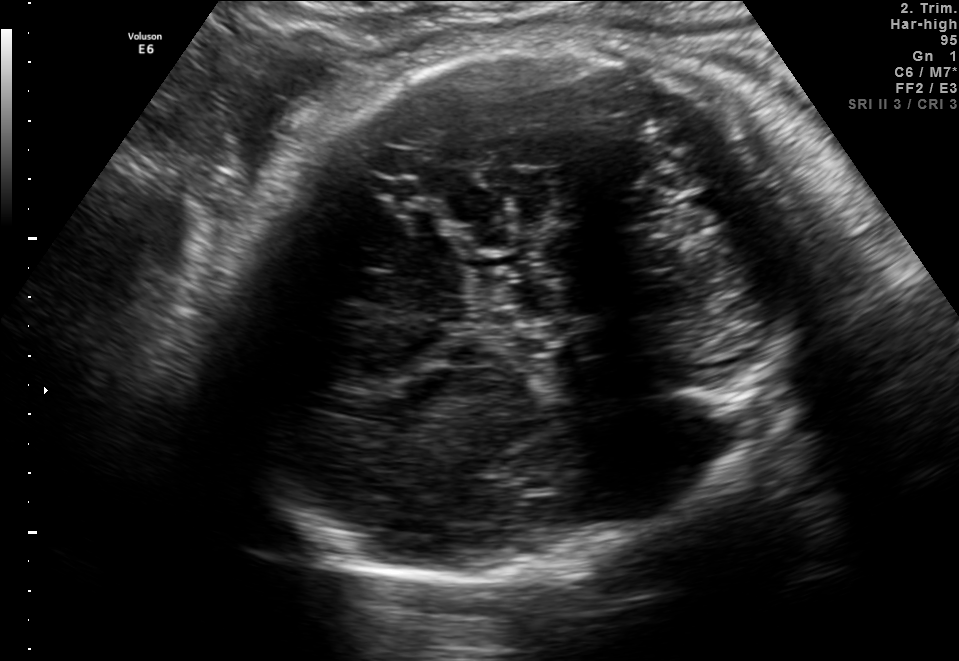
Fetal brain, trans-thalamic plane. Where is the fetal head?

Head bounding box: [214,42,801,583]